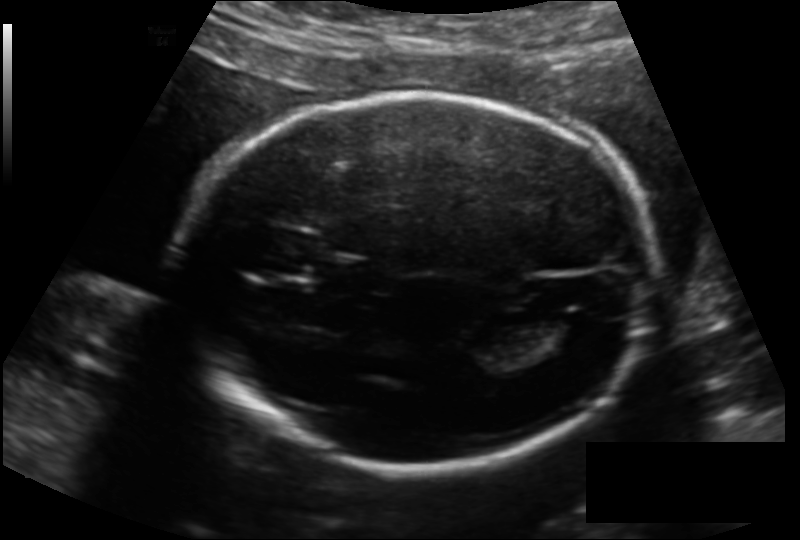
In this fetal head ultrasound, give the bounding box of the fetal head. Image width: 120.8 mm.

[174,94,652,467]